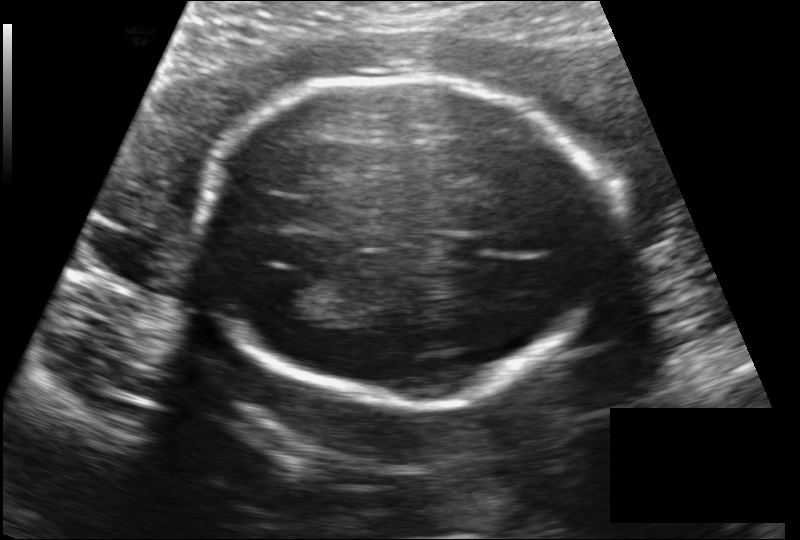
In this fetal head ultrasound, give the bounding box of the cavum septum pellucidum. Image width: 119.2 mm.

[444,235,488,264]